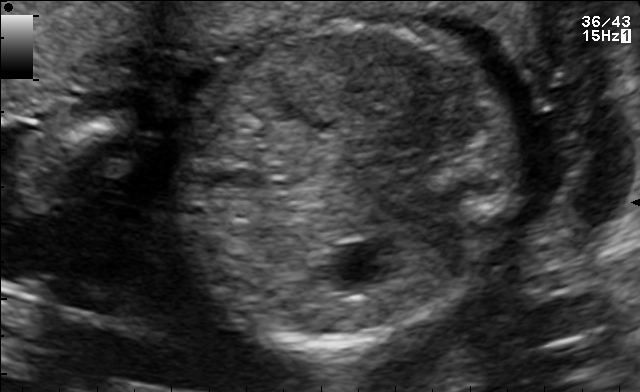
This is a 2D ultrasound frame. Does it show fetal abdomen, fetal brain, fetal femur, fetal thorax, maternal cervix, or other? If it's fetal brain and one of the three standard brain planes (trans-thalamic, trans-cerebellum, trans-ventricular), name which.

Fetal abdomen